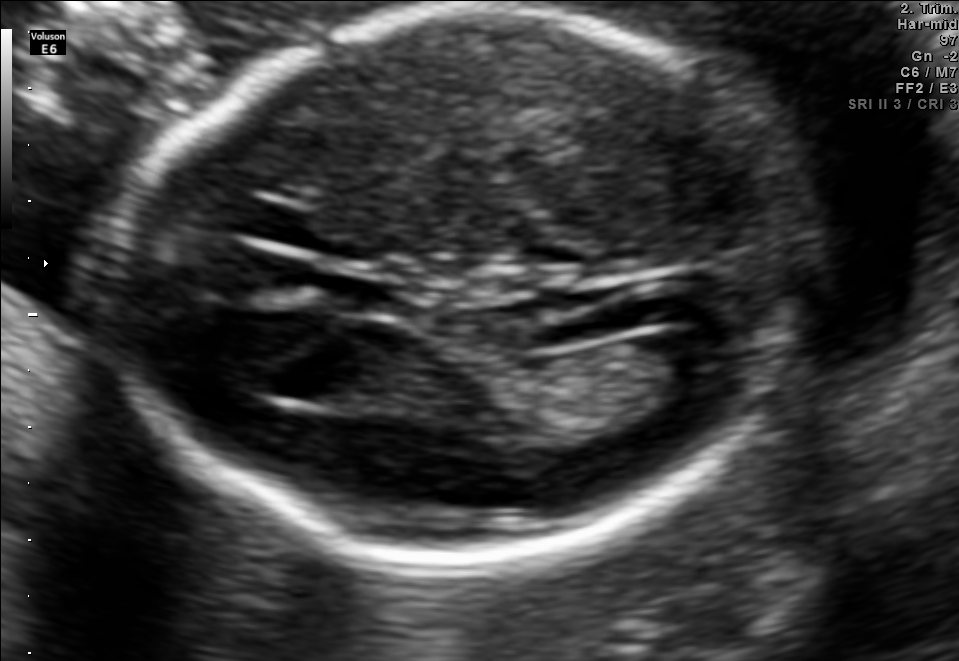
In this fetal brain, trans-ventricular plane, give the bounding box of the lateral ventricle.

[634,312,753,405]